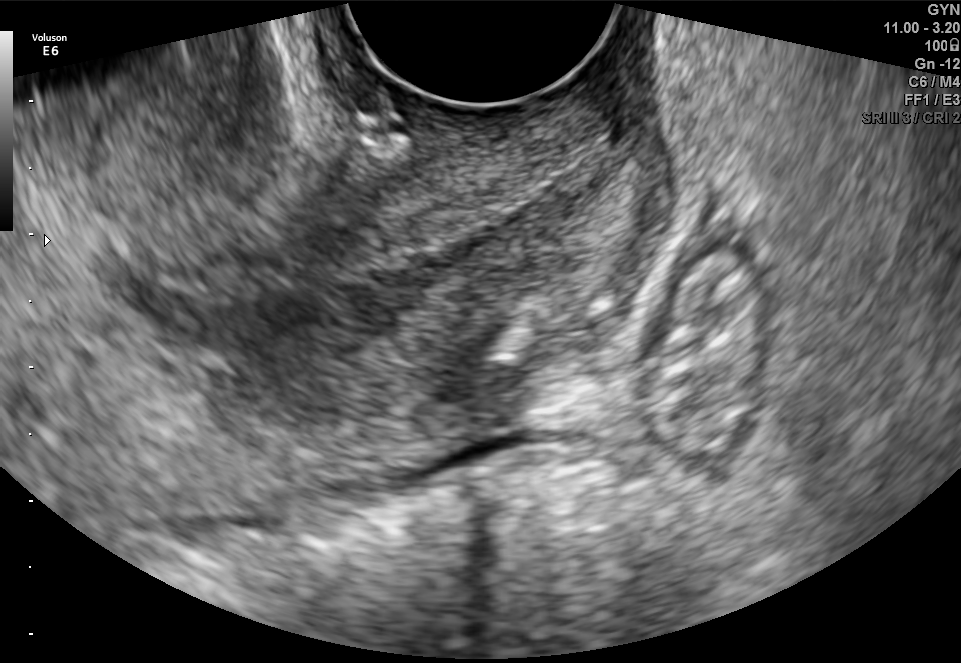
Classify this ultrasound image as one of these — fetal abdomen, fetal brain, fetal femur, fetal thorax, maternal cervix, or other. If it's fetal brain and one of the three standard brain planes (trans-thalamic, trans-cerebellum, trans-ventricular), name which.

Maternal cervix